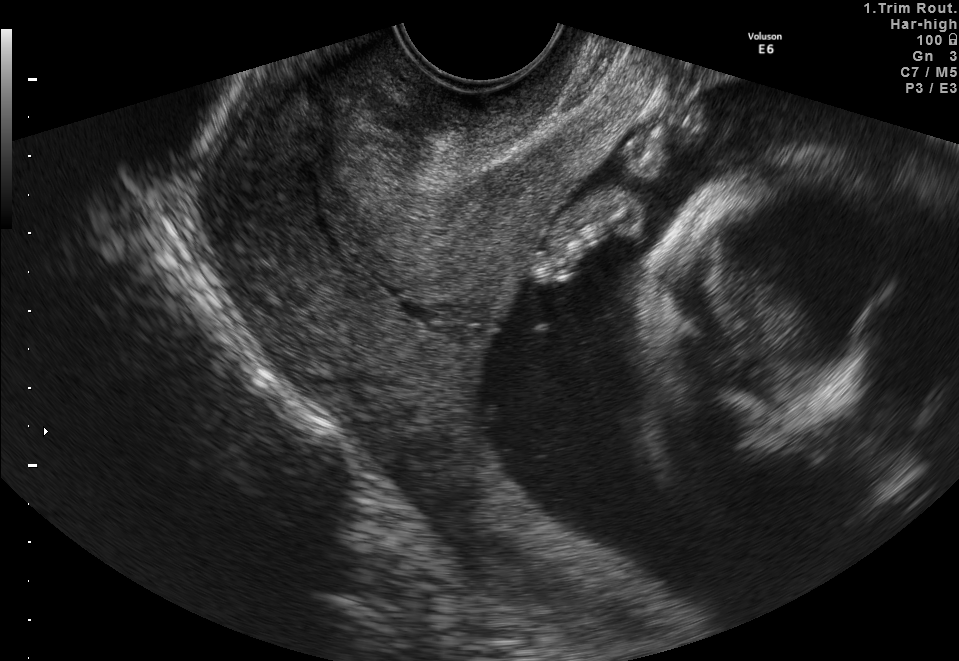
This is a 2D ultrasound frame. Does it show fetal abdomen, fetal brain, fetal femur, fetal thorax, maternal cervix, or other? If it's fetal brain and one of the three standard brain planes (trans-thalamic, trans-cerebellum, trans-ventricular), name which.

Maternal cervix